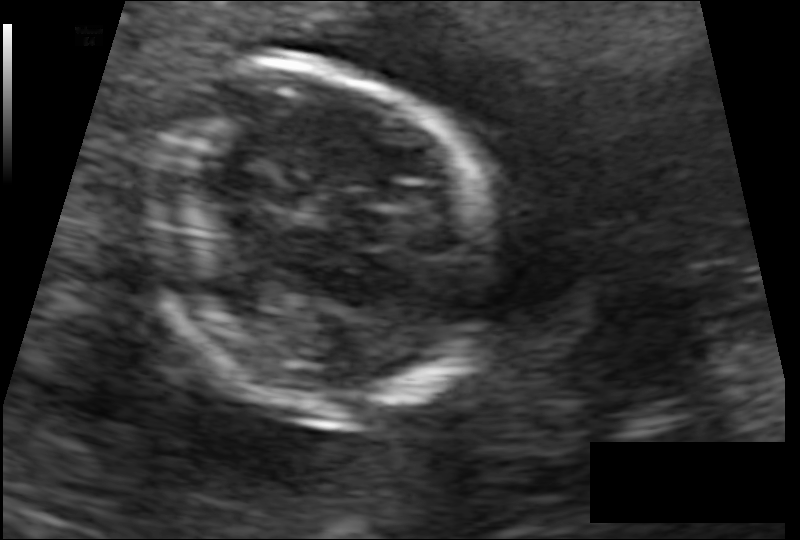
From this fetal ultrasound, estimate the head circumference (image width 73.2 mm).

Head circumference: 104.7 mm.